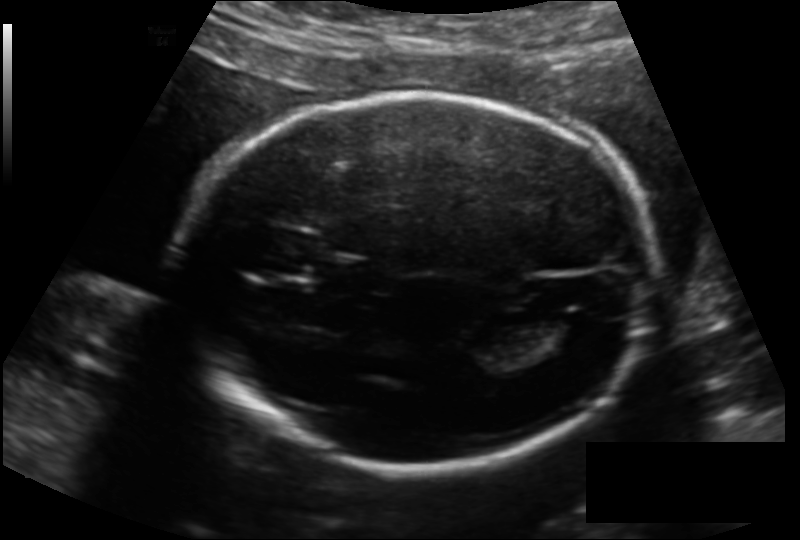
What is the fetal head circumference? Image width is 120.8 mm.

208.9 mm